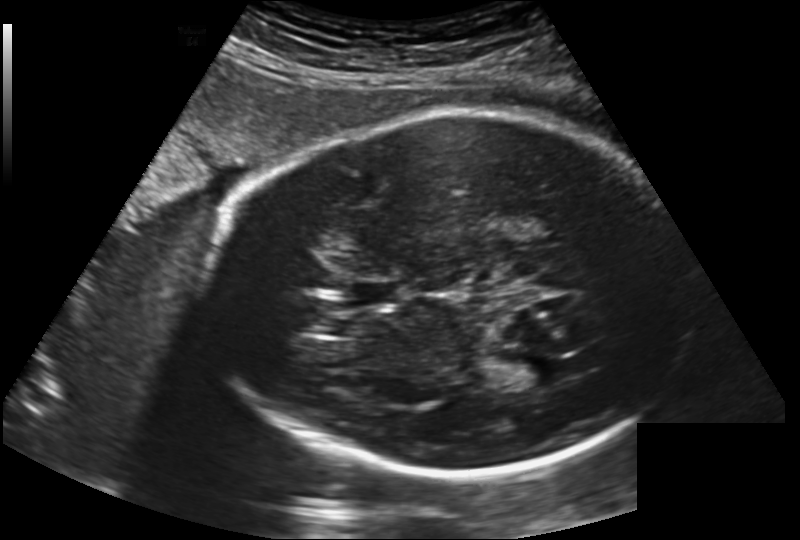
Estimate the fetal head circumference from this 2D ultrasound.

Head circumference: 277.6 mm (image width 161.7 mm).